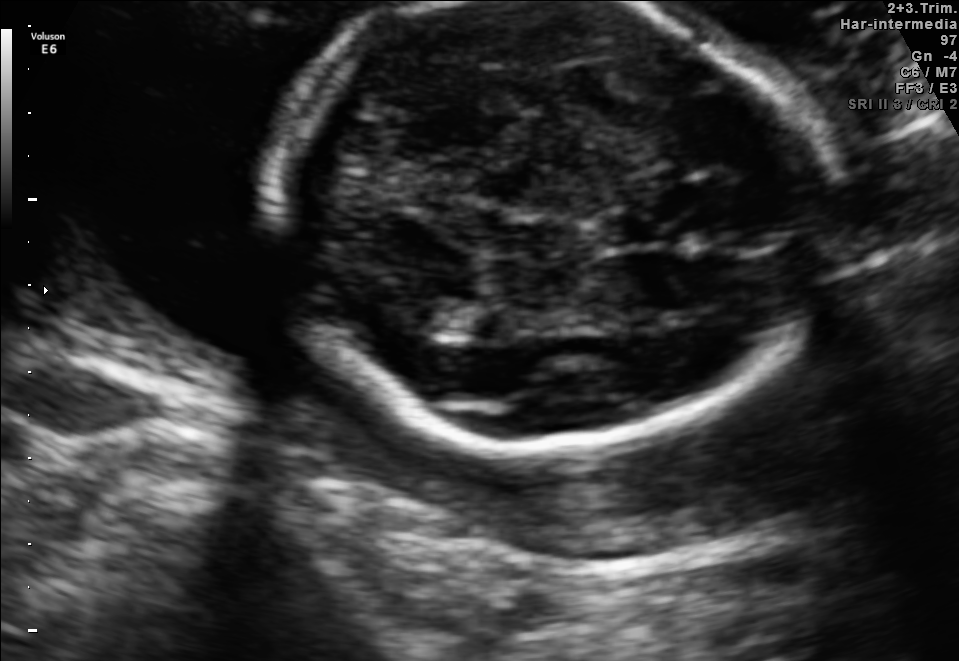
In this fetal brain, trans-thalamic plane, give bounding boxes for the head outline, cavum septum pellucidum (CSP), and lateral ventricle (LV), where visible.

Head: [263,2,828,447]
CSP: [596,211,658,249]
Lateral ventricle: [431,307,503,339]